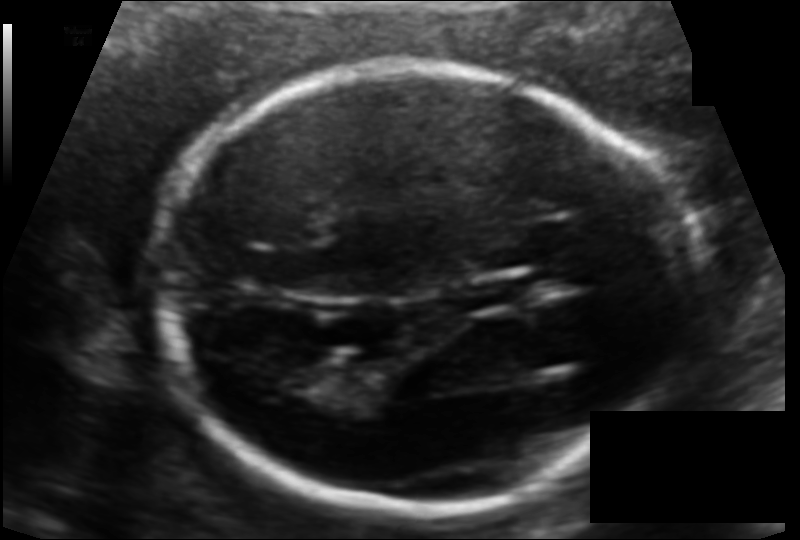
Estimate the fetal head circumference from this 2D ultrasound.

Head circumference: 170.3 mm (image width 85.9 mm).